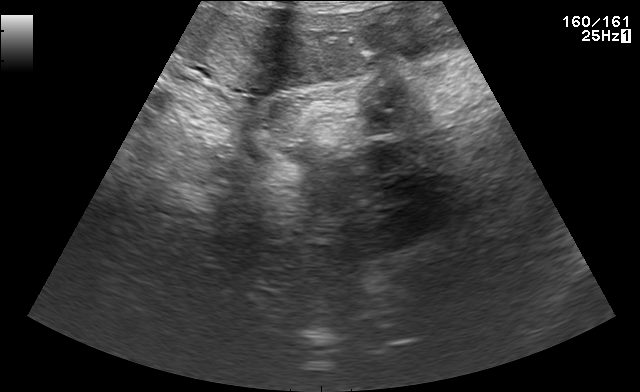
Classify this ultrasound image as one of these — fetal abdomen, fetal brain, fetal femur, fetal thorax, maternal cervix, or other. If it's fetal brain and one of the three standard brain planes (trans-thalamic, trans-cerebellum, trans-ventricular), name which.

Other